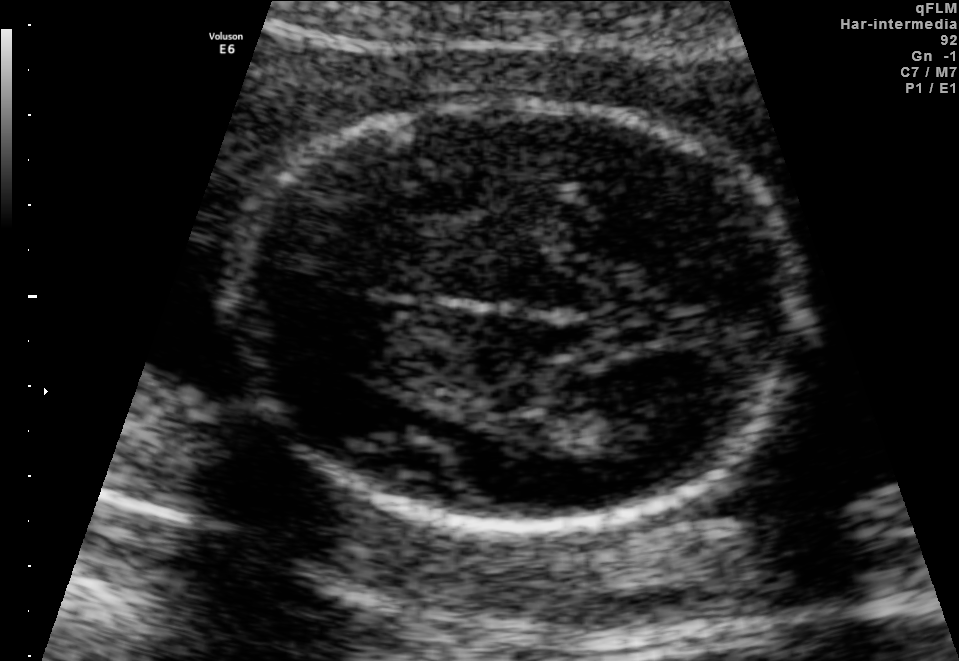
In this fetal brain, trans-thalamic plane, give bounding boxes for the head outline, cavum septum pellucidum (CSP), and lateral ventricle (LV), where visible.

Head: [231,98,802,527]
Lateral ventricle: [575,395,690,463]